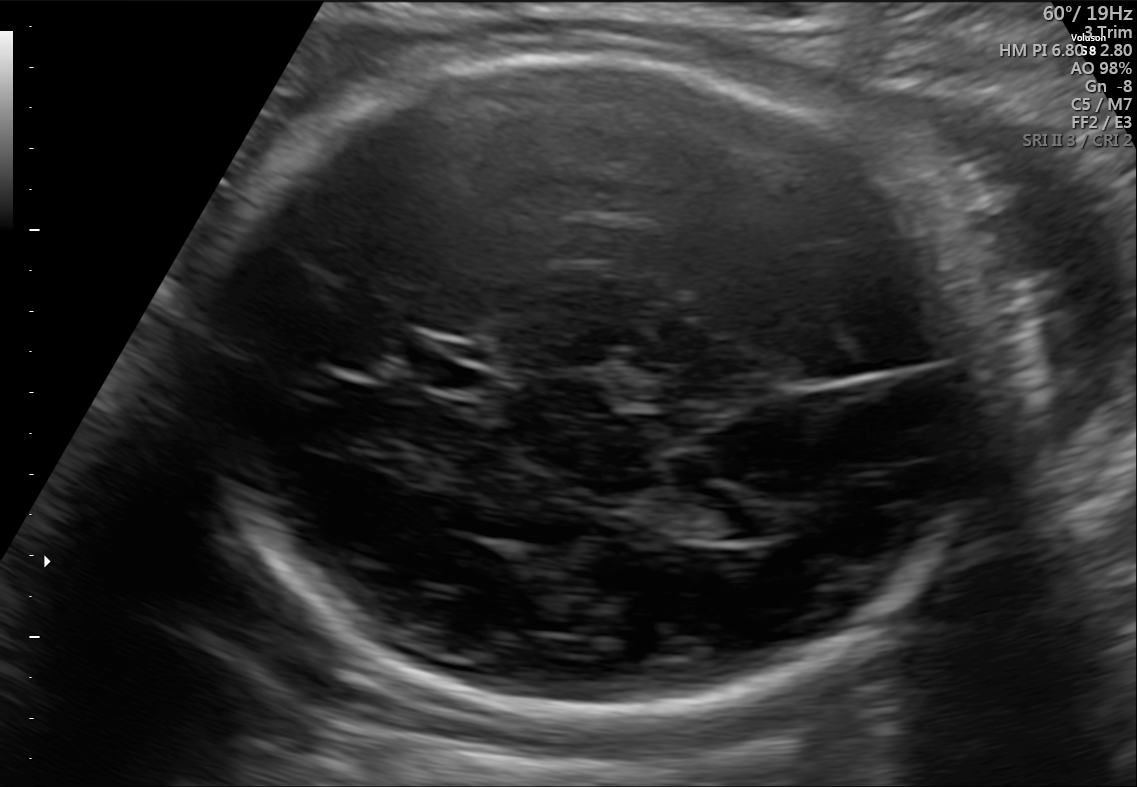
In this fetal brain, trans-ventricular plane, give the bounding box of the cavum septum pellucidum.

[393,328,498,402]